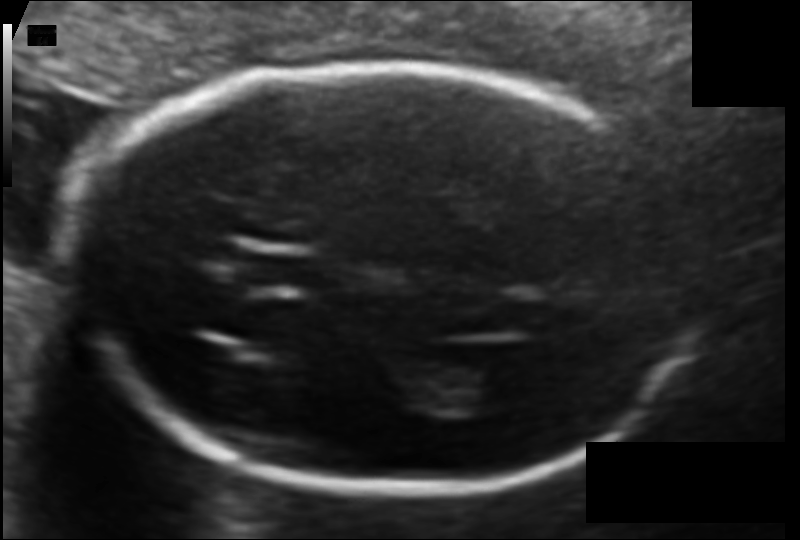
Fetal head ultrasound. Image width: 82.7 mm. Locate the fetal head.

Head: [83,63,705,490]